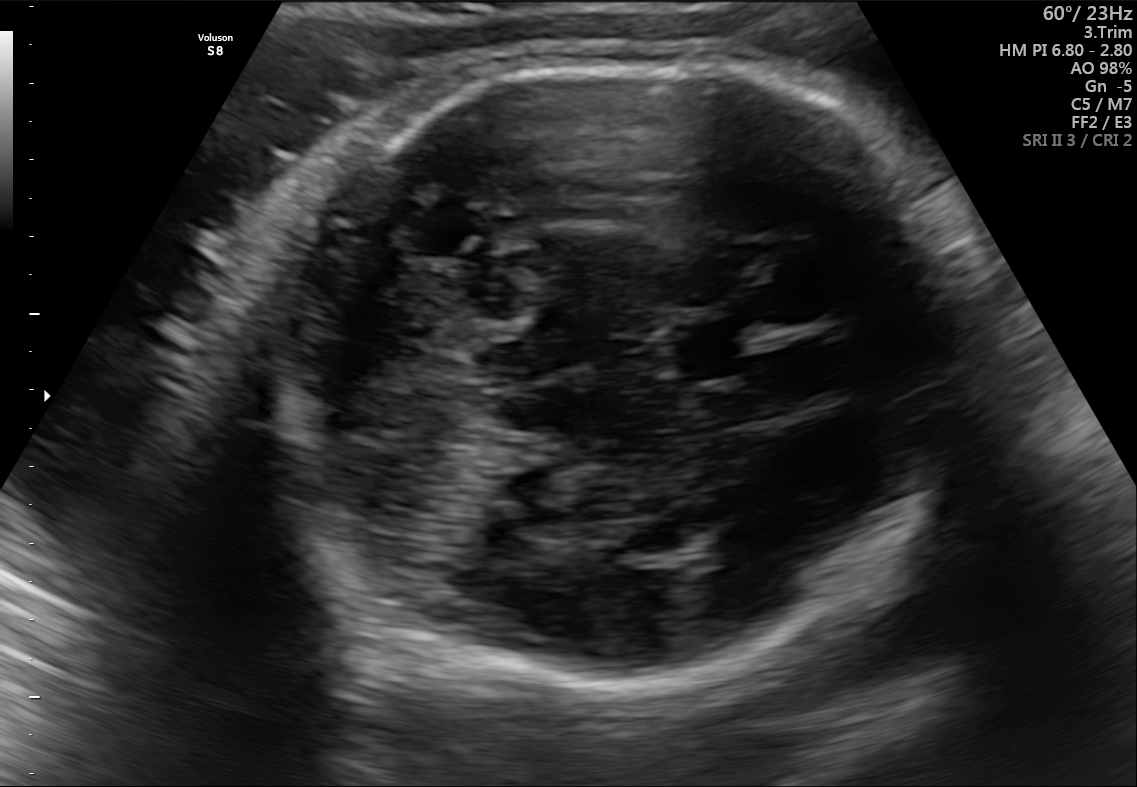
Classify this ultrasound image as one of these — fetal abdomen, fetal brain, fetal femur, fetal thorax, maternal cervix, or other. If it's fetal brain and one of the three standard brain planes (trans-thalamic, trans-cerebellum, trans-ventricular), name which.

Fetal brain (trans-cerebellum plane)